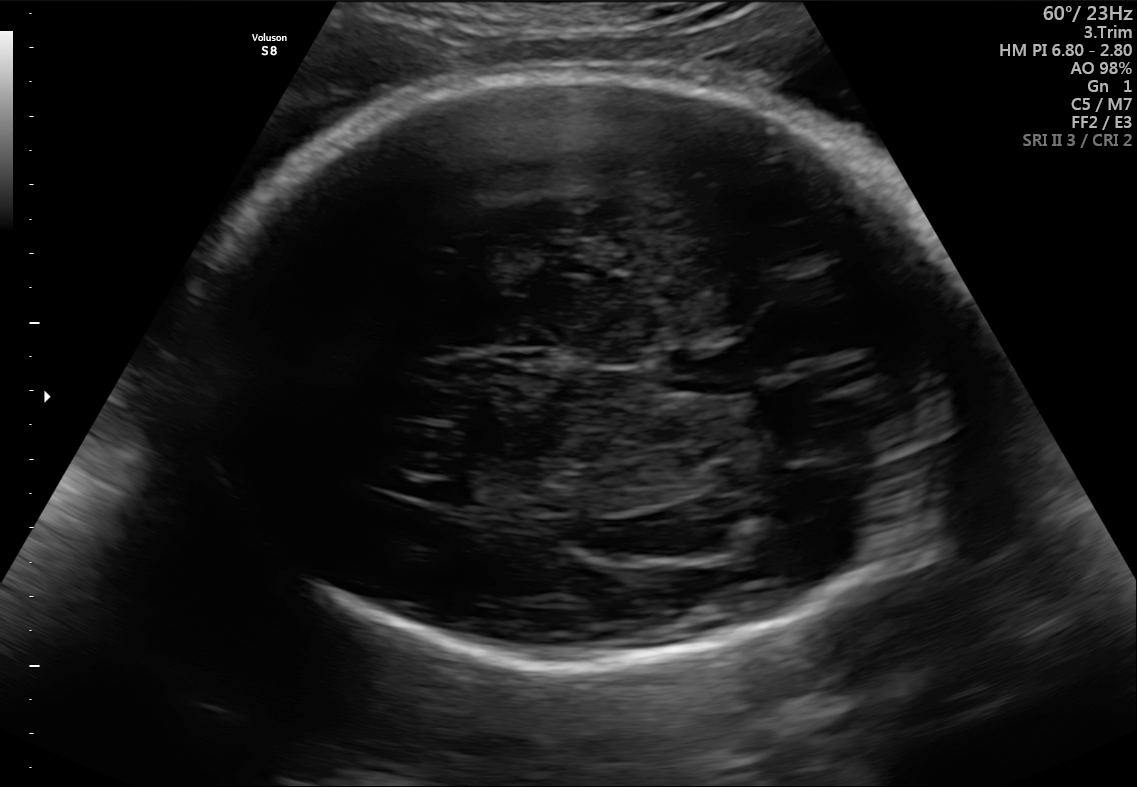
Fetal brain, trans-thalamic plane. Locate the cavum septum pellucidum.

CSP: [669,353,744,393]